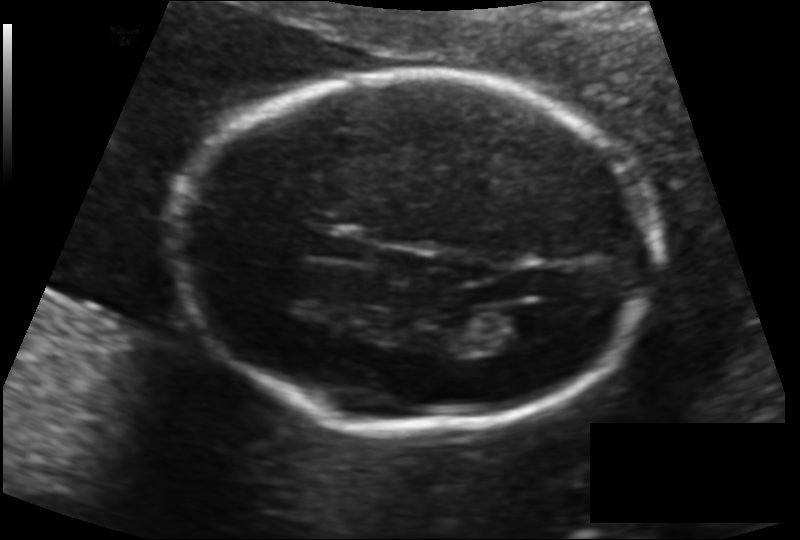
Estimate the fetal head circumference from this 2D ultrasound. Image width: 107.4 mm.

Head circumference: 181.6 mm.